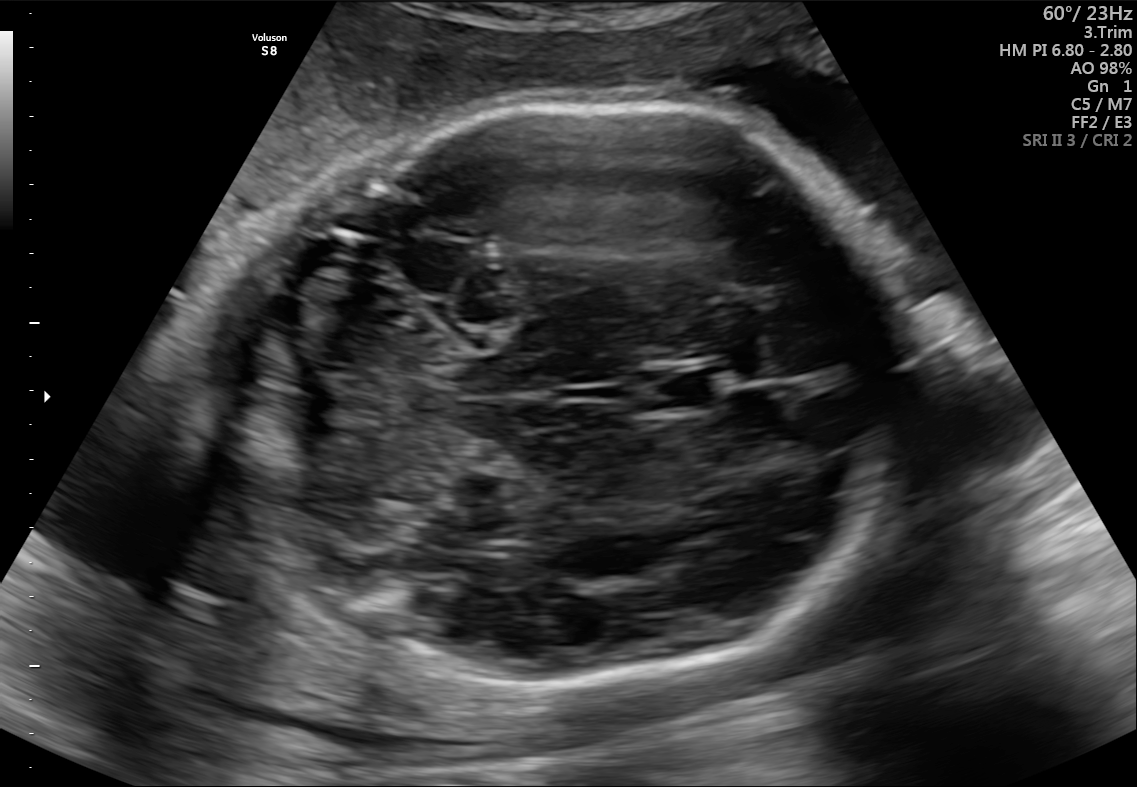
Fetal brain, trans-cerebellum plane. Where is the cavum septum pellucidum?

CSP bounding box: [634,361,725,419]